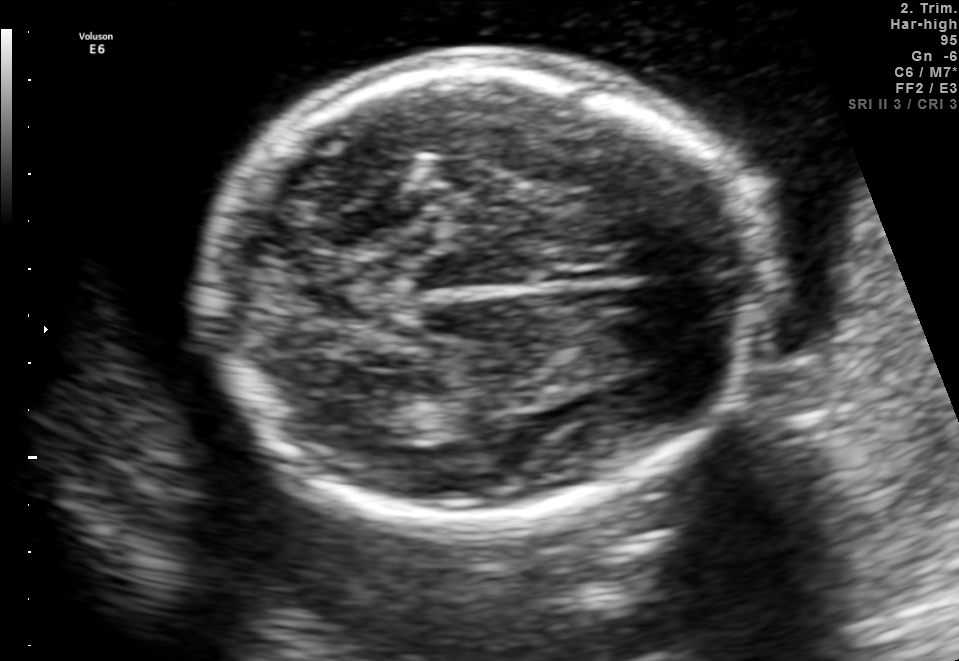
Classify this ultrasound image as one of these — fetal abdomen, fetal brain, fetal femur, fetal thorax, maternal cervix, or other. If it's fetal brain and one of the three standard brain planes (trans-thalamic, trans-cerebellum, trans-ventricular), name which.

Fetal brain (trans-thalamic plane)